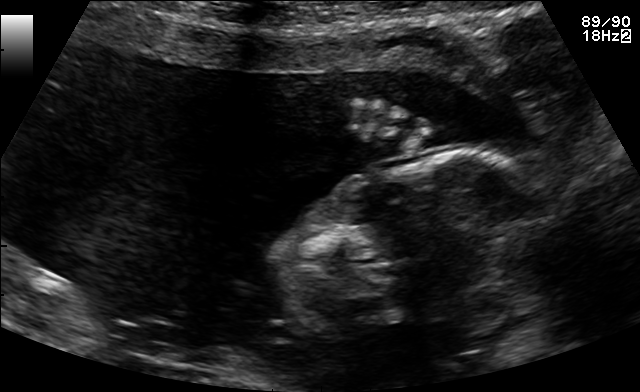
Which standard ultrasound plane is shown: fetal abdomen, fetal brain, fetal femur, fetal thorax, maternal cervix, or other? If it's fetal brain and one of the three standard brain planes (trans-thalamic, trans-cerebellum, trans-ventricular), name which.

Other